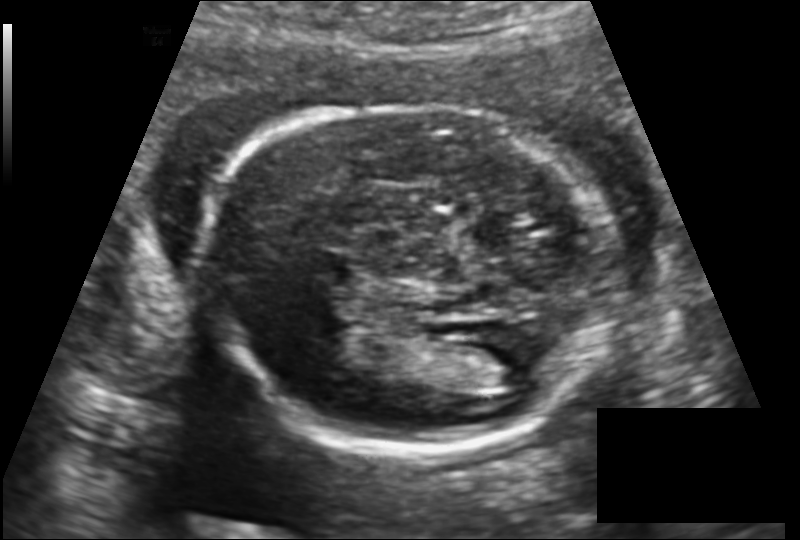
Fetal head ultrasound. Image width: 111.5 mm. Locate the fetal head.

Head: [204,105,616,452]